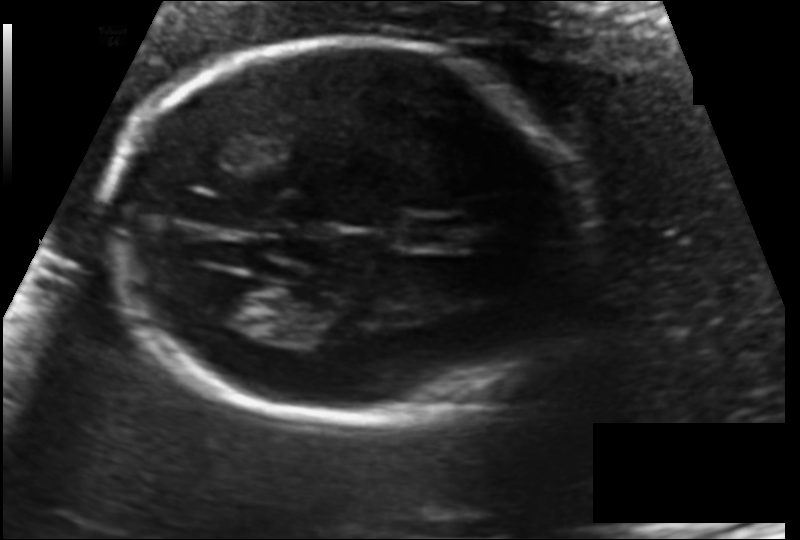
In this fetal head ultrasound, give the bounding box of the cavum septum pellucidum. Image width: 97.9 mm.

[408,218,469,248]